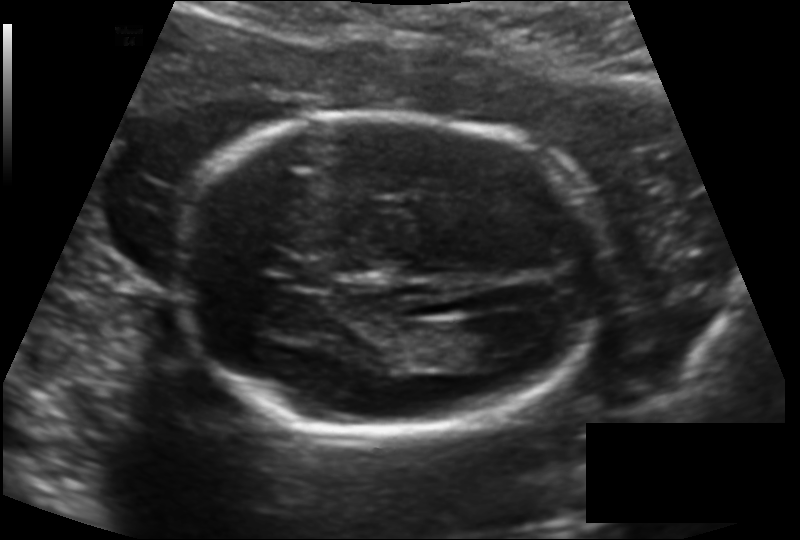
Fetal head ultrasound. Image width: 110.7 mm. Where is the fetal head?

Head bounding box: [175,115,605,431]